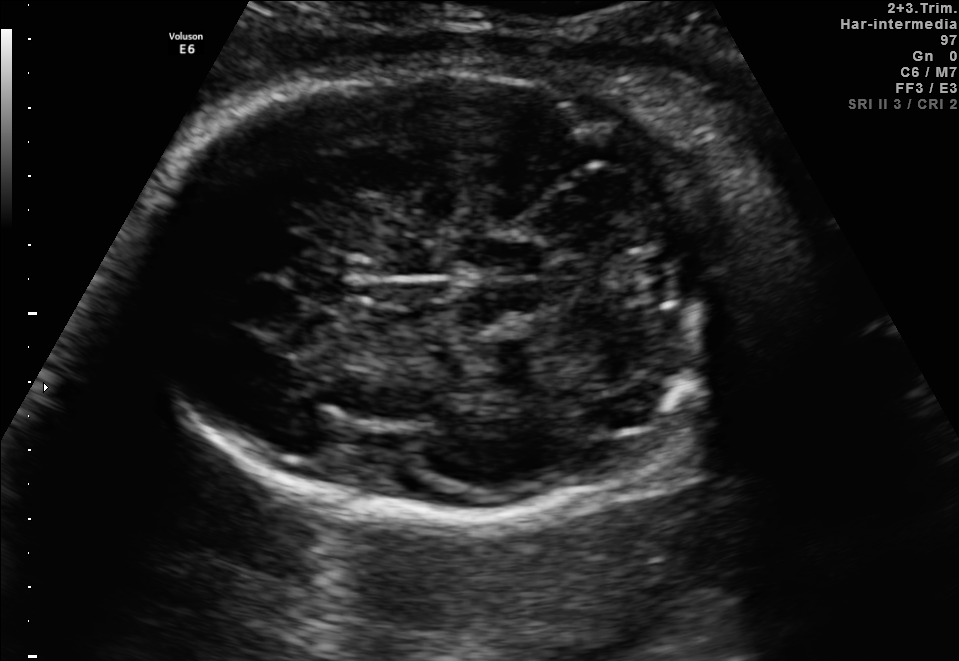
Fetal brain, trans-cerebellum plane. Locate the fetal head and, if visible, the cavum septum pellucidum (CSP) and lateral ventricle (LV). Give bounding boxes as [x1,y1,x2,y2].

Head: [141,60,746,529]
CSP: [287,262,346,309]